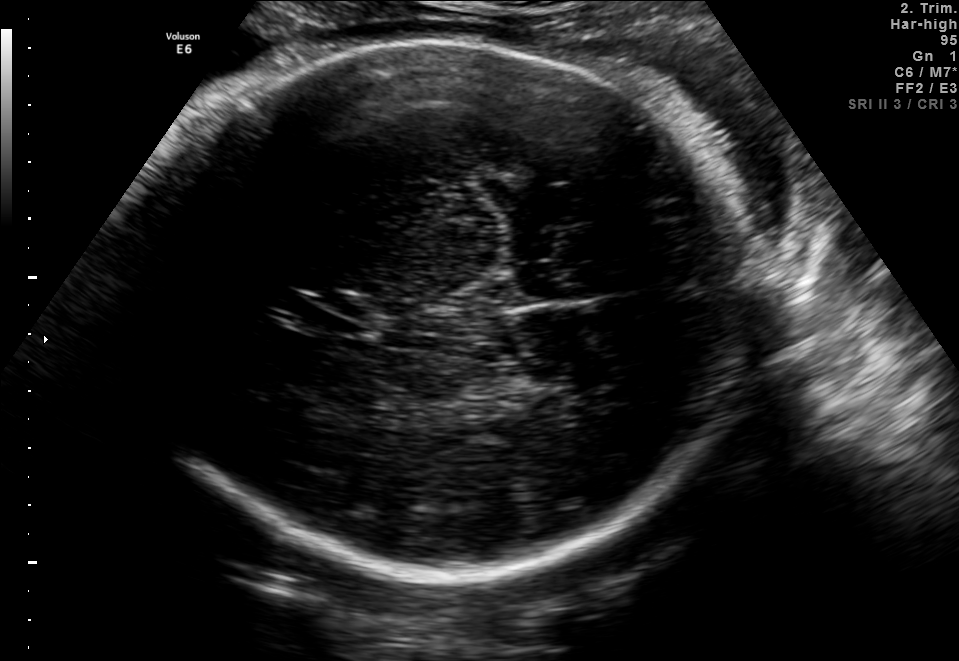
Which standard ultrasound plane is shown: fetal abdomen, fetal brain, fetal femur, fetal thorax, maternal cervix, or other? If it's fetal brain and one of the three standard brain planes (trans-thalamic, trans-cerebellum, trans-ventricular), name which.

Fetal brain (trans-thalamic plane)